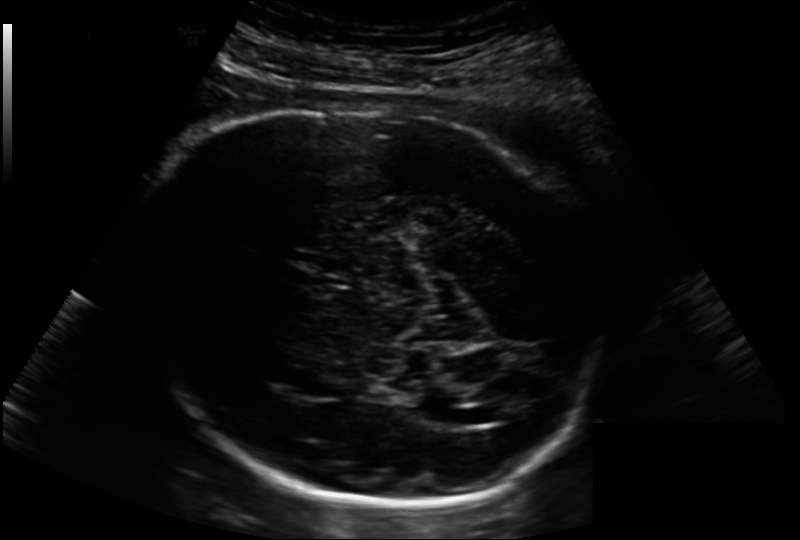
Estimate the fetal head circumference from this 2D ultrasound. Image width: 161.6 mm.

Head circumference: 284.2 mm.